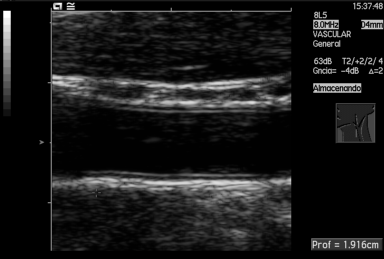
Classify this ultrasound image as one of these — fetal abdomen, fetal brain, fetal femur, fetal thorax, maternal cervix, or other. If it's fetal brain and one of the three standard brain planes (trans-thalamic, trans-cerebellum, trans-ventricular), name which.

Other